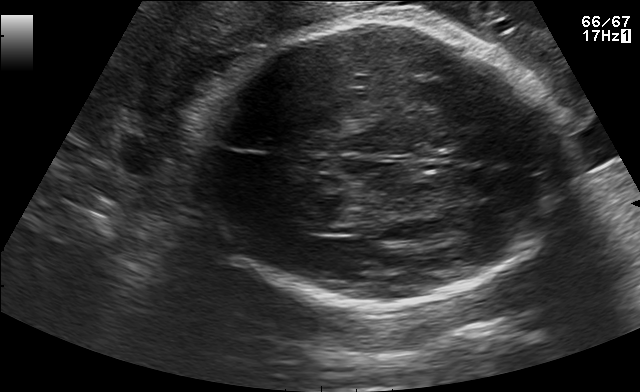
Fetal brain, trans-thalamic plane. Give [x1,y1,x2,y2] bounding boxes for each visible structure among: fetal head, CSP, LV.

Head: [188,20,568,306]